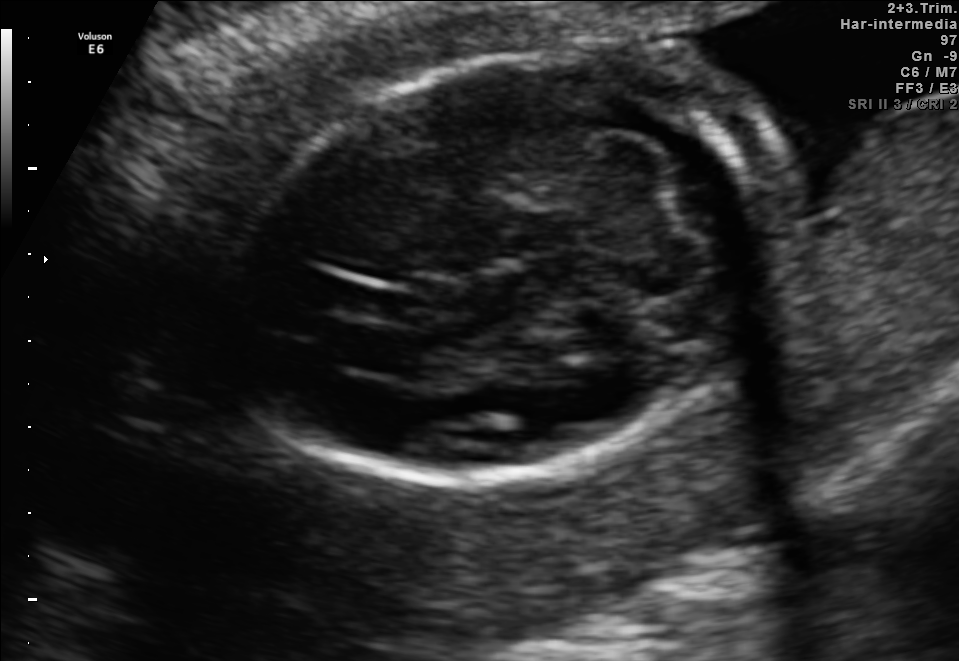
In this fetal brain, trans-cerebellum plane, give the bounding box of the fetal head.

[228,47,803,484]